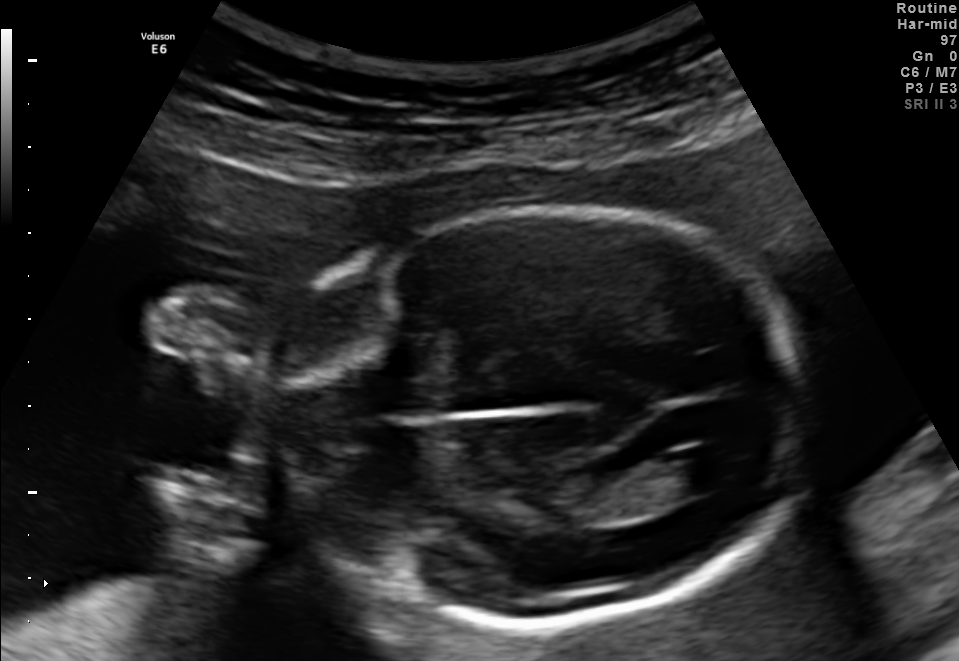
Fetal brain, trans-ventricular plane. Locate the lateral ventricle.

Lateral ventricle: [676,434,749,496]